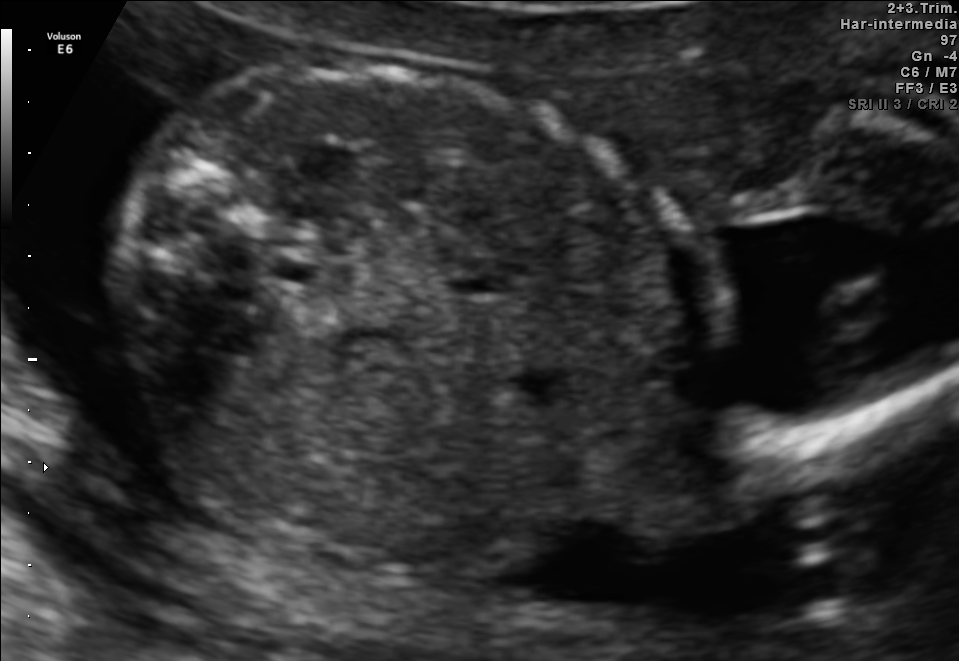
This is a 2D ultrasound frame. Does it show fetal abdomen, fetal brain, fetal femur, fetal thorax, maternal cervix, or other? If it's fetal brain and one of the three standard brain planes (trans-thalamic, trans-cerebellum, trans-ventricular), name which.

Other